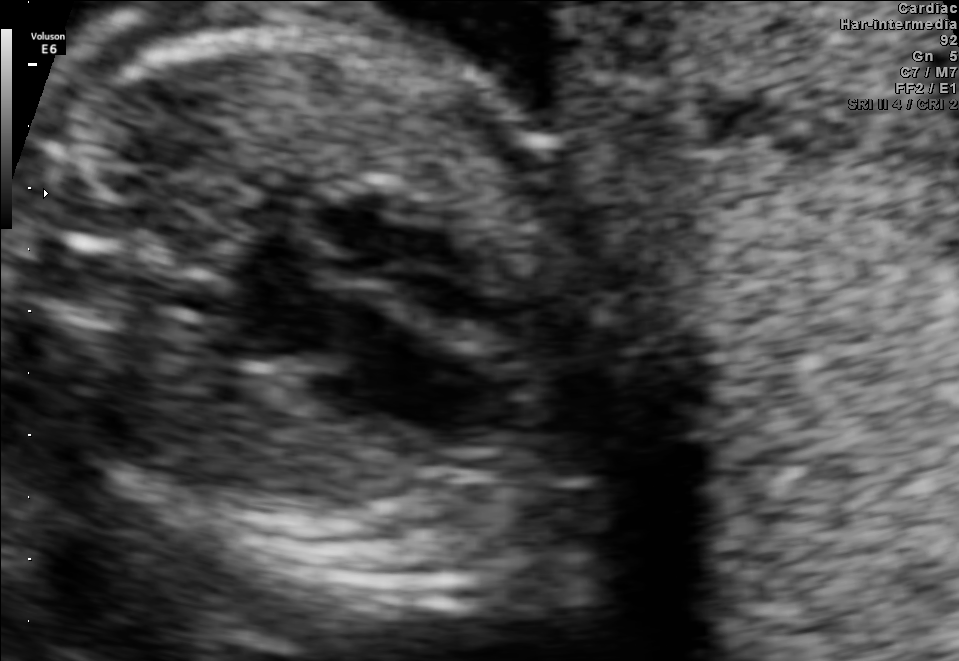
Which standard ultrasound plane is shown: fetal abdomen, fetal brain, fetal femur, fetal thorax, maternal cervix, or other? If it's fetal brain and one of the three standard brain planes (trans-thalamic, trans-cerebellum, trans-ventricular), name which.

Fetal thorax